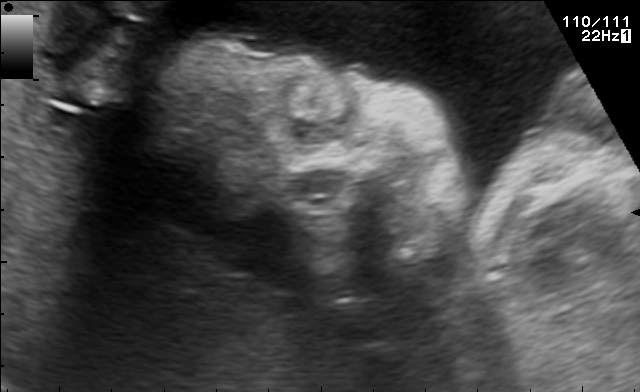
Classify this ultrasound image as one of these — fetal abdomen, fetal brain, fetal femur, fetal thorax, maternal cervix, or other. If it's fetal brain and one of the three standard brain planes (trans-thalamic, trans-cerebellum, trans-ventricular), name which.

Other